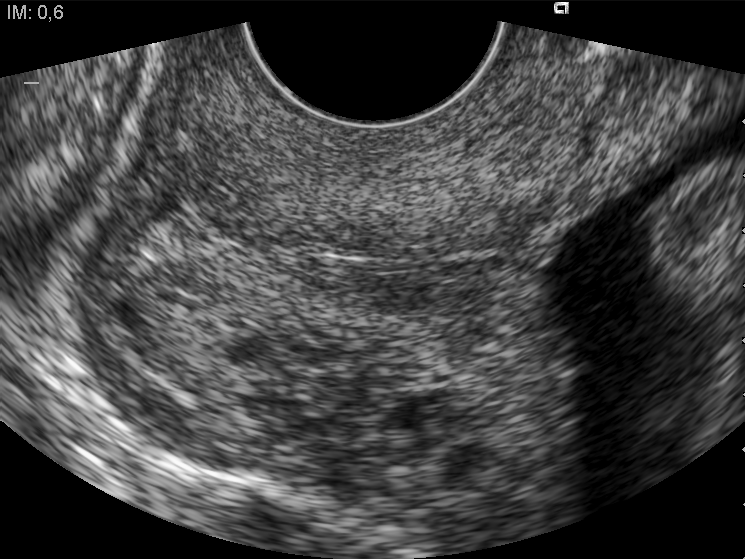
Identify the standard plane in this ultrasound image: fetal abdomen, fetal brain, fetal femur, fetal thorax, maternal cervix, or other. If it's fetal brain and one of the three standard brain planes (trans-thalamic, trans-cerebellum, trans-ventricular), name which.

Maternal cervix